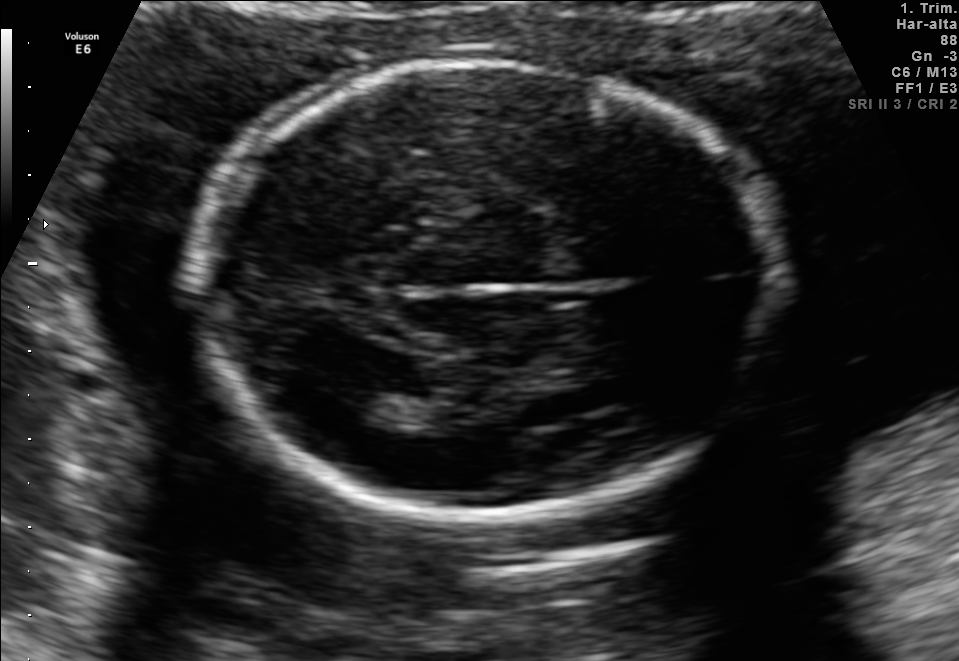
Fetal brain, trans-thalamic plane. Where is the fetal head?

Head bounding box: [196,63,779,518]